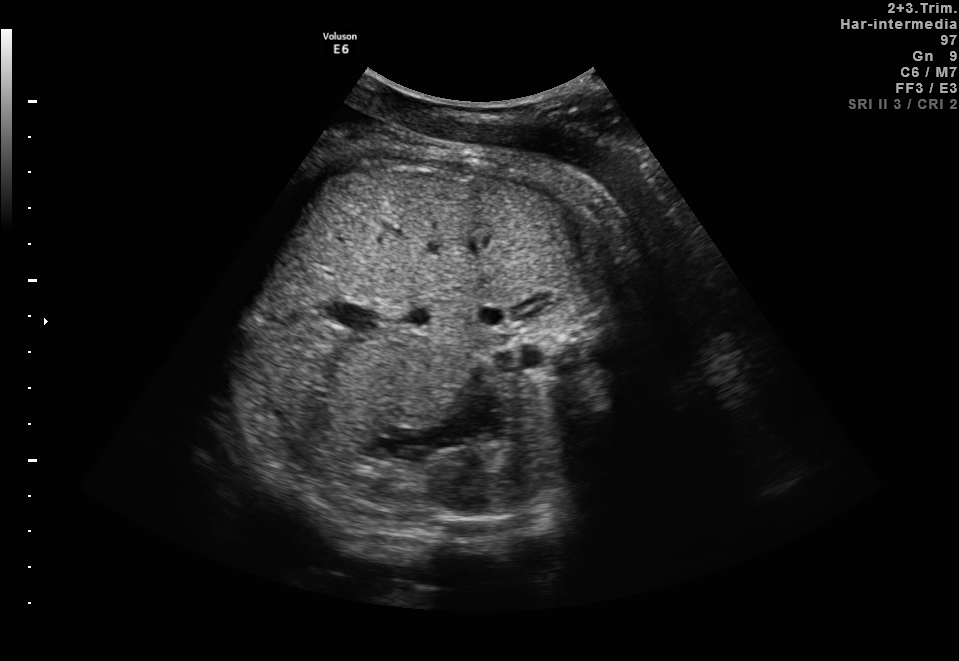
This is a 2D ultrasound frame. Does it show fetal abdomen, fetal brain, fetal femur, fetal thorax, maternal cervix, or other? If it's fetal brain and one of the three standard brain planes (trans-thalamic, trans-cerebellum, trans-ventricular), name which.

Fetal abdomen